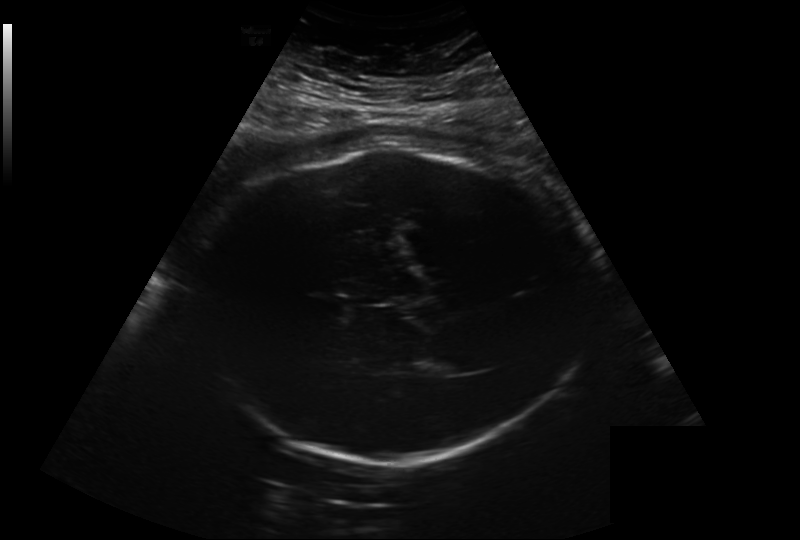
Fetal head ultrasound. Image width: 225.2 mm. Where is the fetal head?

Head bounding box: [199,148,584,462]